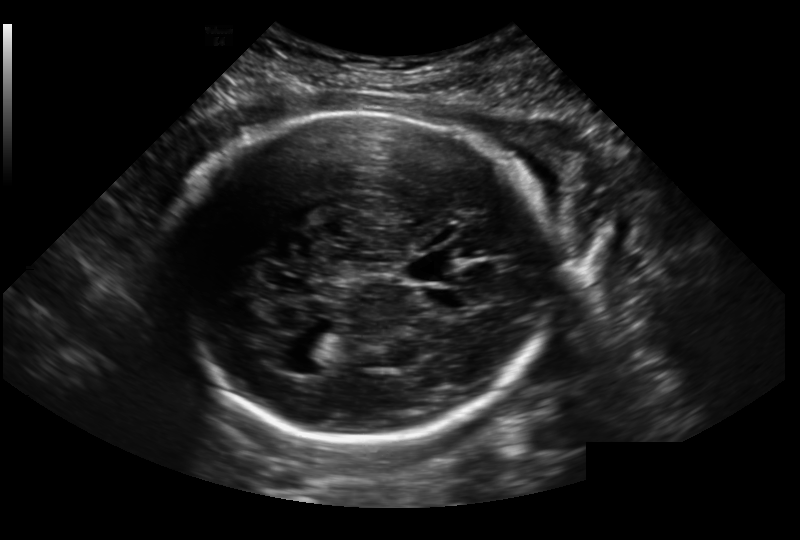
Fetal head ultrasound. Image width: 188.7 mm. Give [x1,y1,x2,y2] bounding boxes for each visible structure among: fetal head, CSP, LV.

Head: [176,109,549,443]
CSP: [407,255,452,284]
Lateral ventricle: [281,354,324,377]